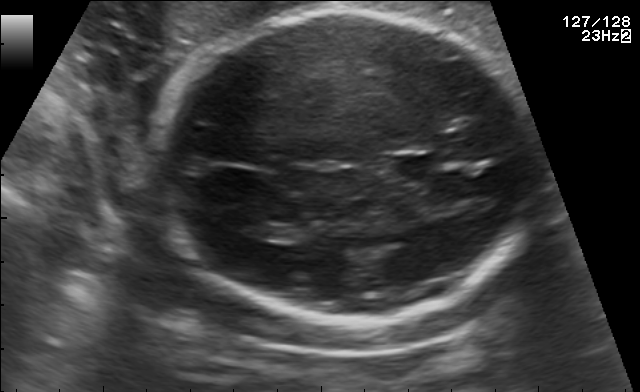
Fetal brain, trans-thalamic plane. Locate the lateral ventricle.

Lateral ventricle: [236,217,282,242]